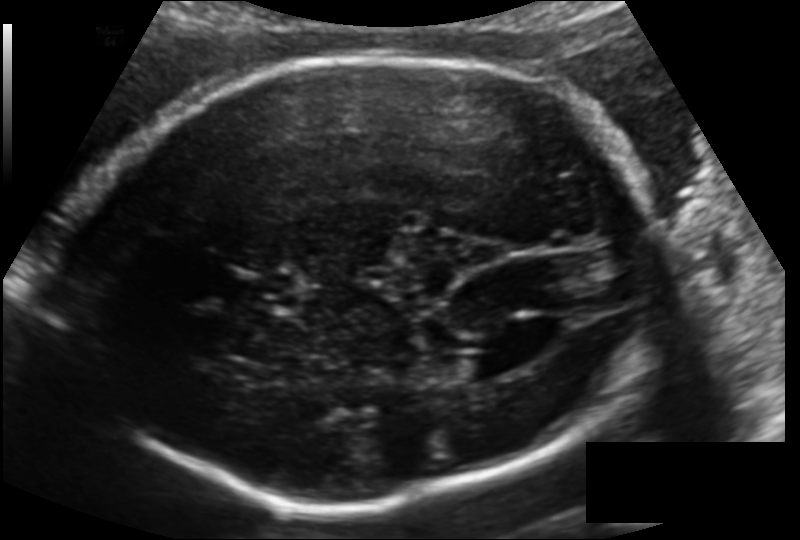
Fetal head ultrasound. Image width: 118.6 mm. Where is the cavum septum pellucidum?

CSP bounding box: [229,267,303,314]